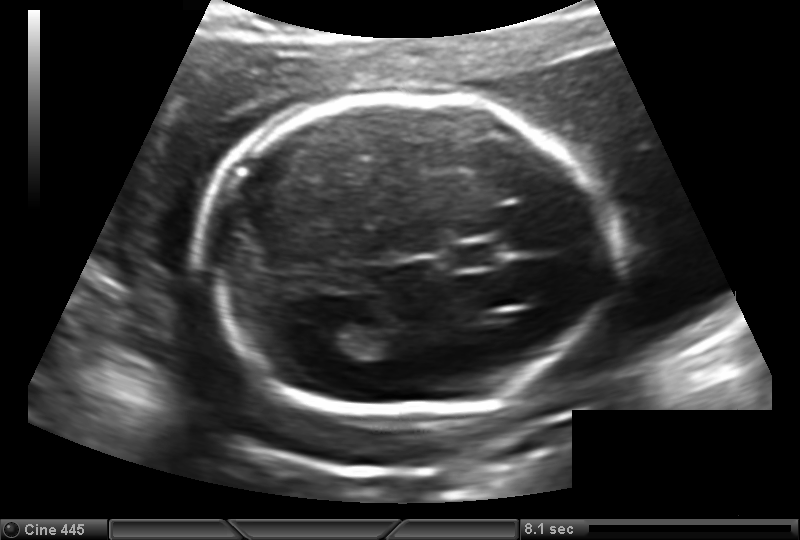
What is the fetal head circumference? Image width is 119.4 mm.

180.6 mm